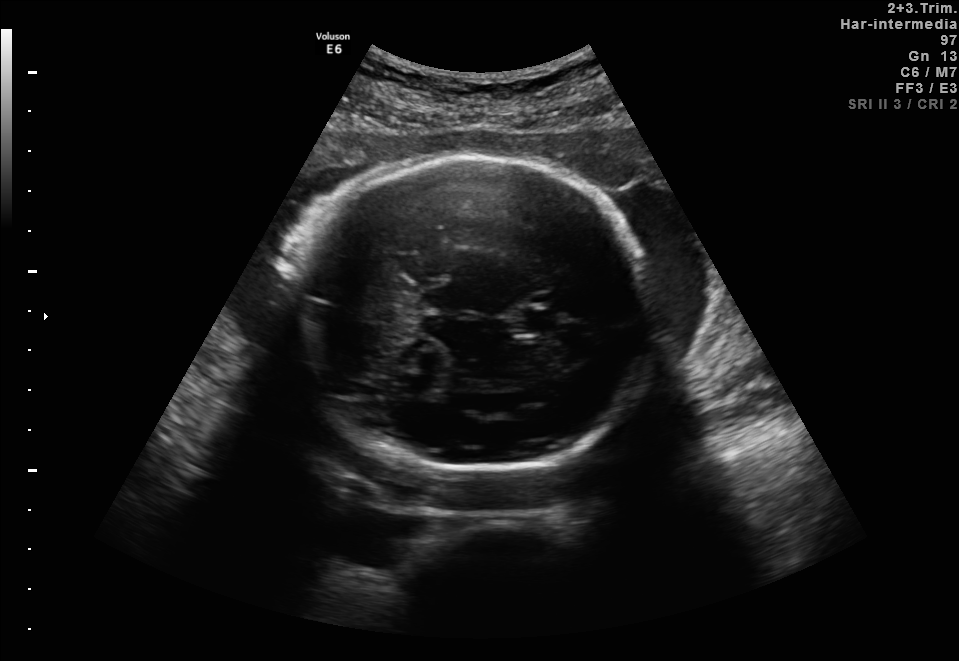
Fetal brain, trans-thalamic plane. Where is the cavum septum pellucidum?

CSP bounding box: [522,308,558,332]